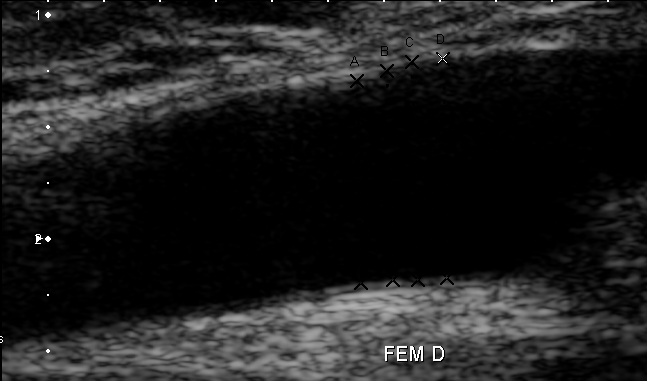
Identify the standard plane in this ultrasound image: fetal abdomen, fetal brain, fetal femur, fetal thorax, maternal cervix, or other. If it's fetal brain and one of the three standard brain planes (trans-thalamic, trans-cerebellum, trans-ventricular), name which.

Other